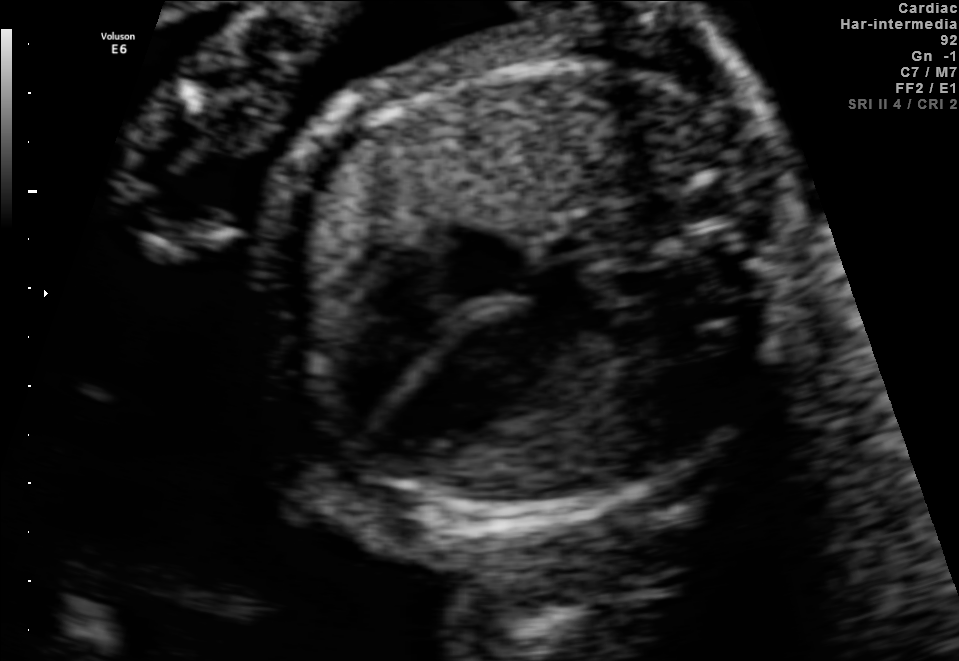
This is a 2D ultrasound frame. Does it show fetal abdomen, fetal brain, fetal femur, fetal thorax, maternal cervix, or other? If it's fetal brain and one of the three standard brain planes (trans-thalamic, trans-cerebellum, trans-ventricular), name which.

Fetal thorax